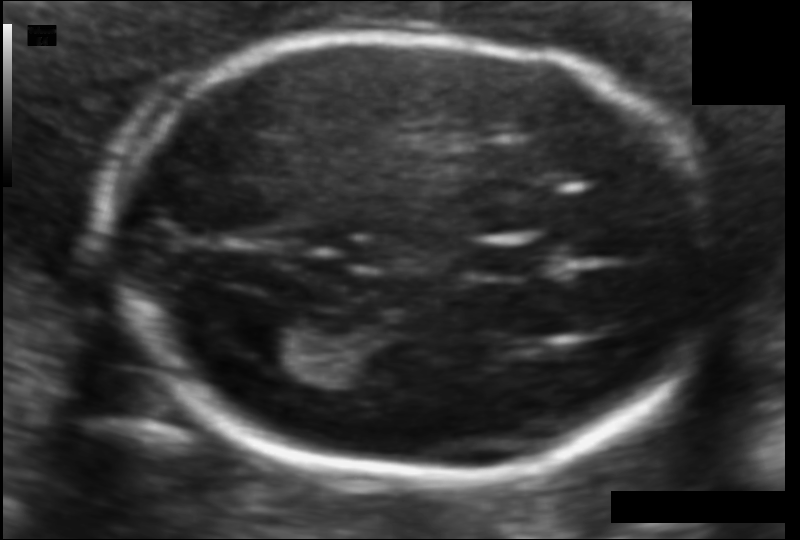
Fetal head ultrasound. Image width: 75.5 mm. Where is the lateral ventricle?

Lateral ventricle bounding box: [235,304,334,382]